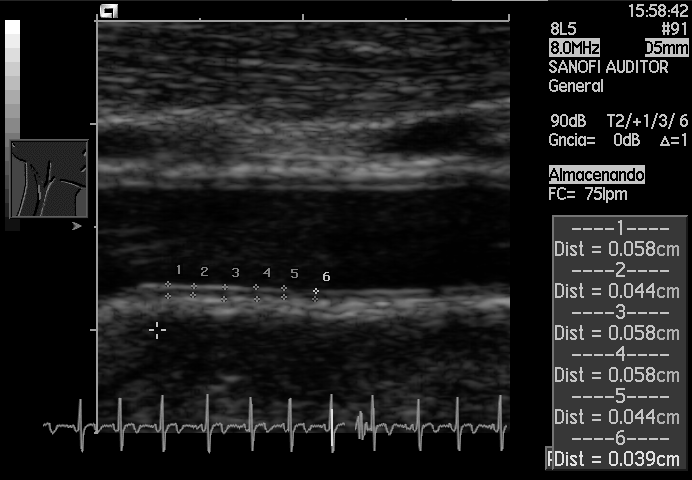
Identify the standard plane in this ultrasound image: fetal abdomen, fetal brain, fetal femur, fetal thorax, maternal cervix, or other. If it's fetal brain and one of the three standard brain planes (trans-thalamic, trans-cerebellum, trans-ventricular), name which.

Other